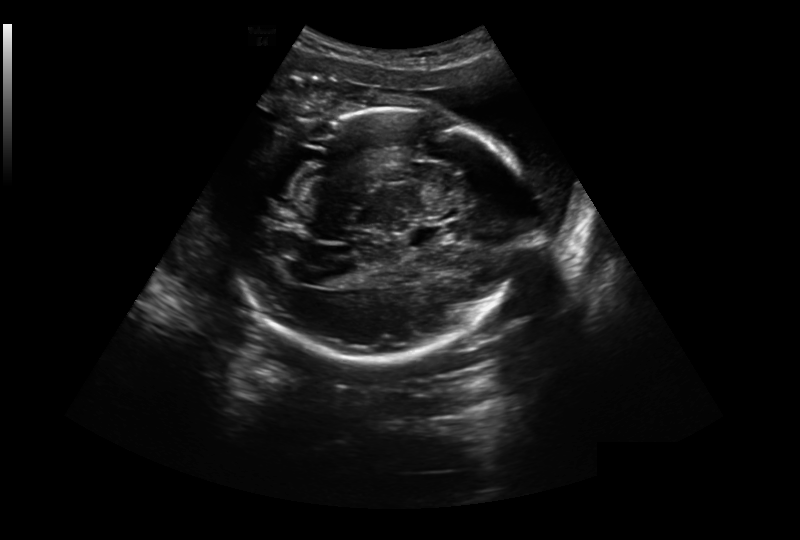
Fetal head ultrasound. Image width: 243.0 mm. Locate the lateral ventricle.

Lateral ventricle: [322,271,353,288]